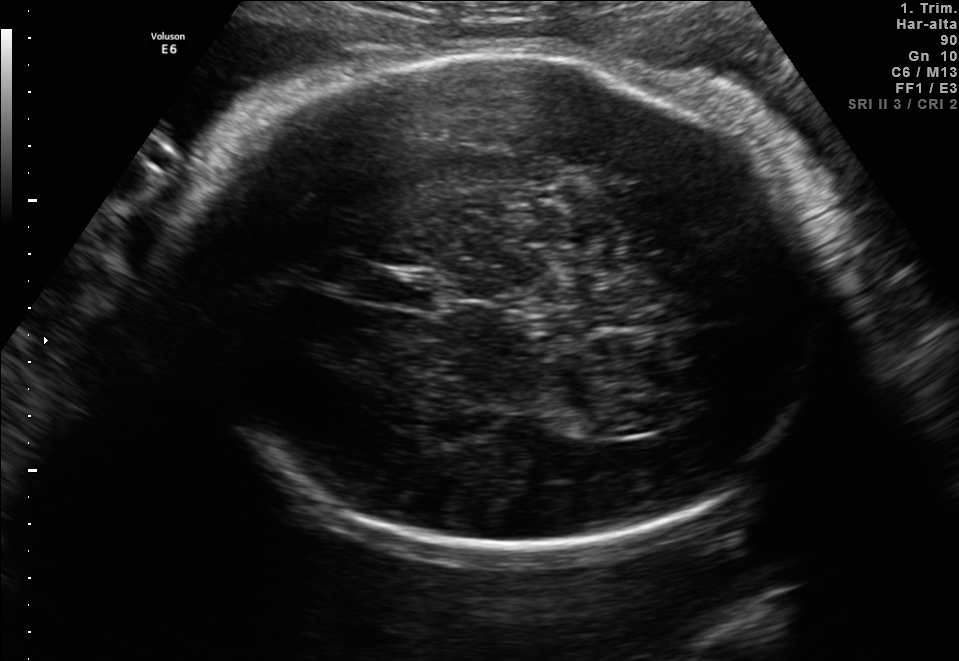
Fetal brain, trans-thalamic plane. Locate the lateral ventricle.

Lateral ventricle: [586,402,661,441]